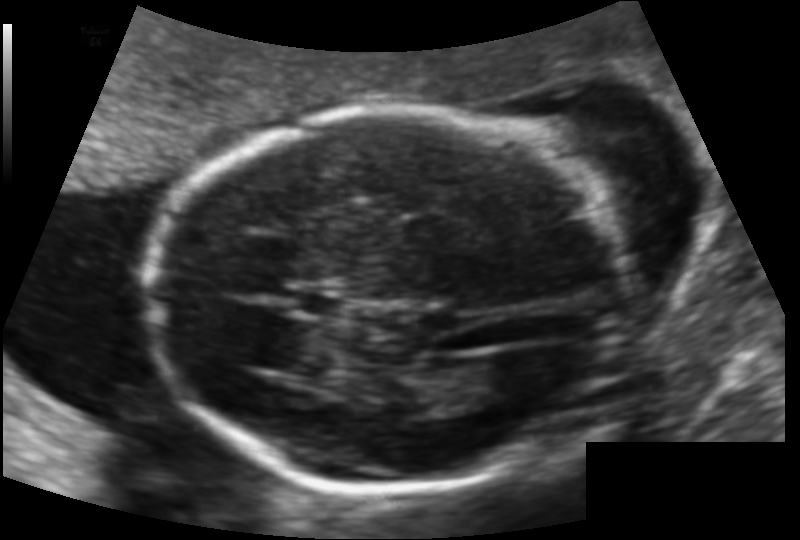
Fetal head ultrasound. Image width: 94.5 mm. Locate the lateral ventricle.

Lateral ventricle: [469,350,545,410]